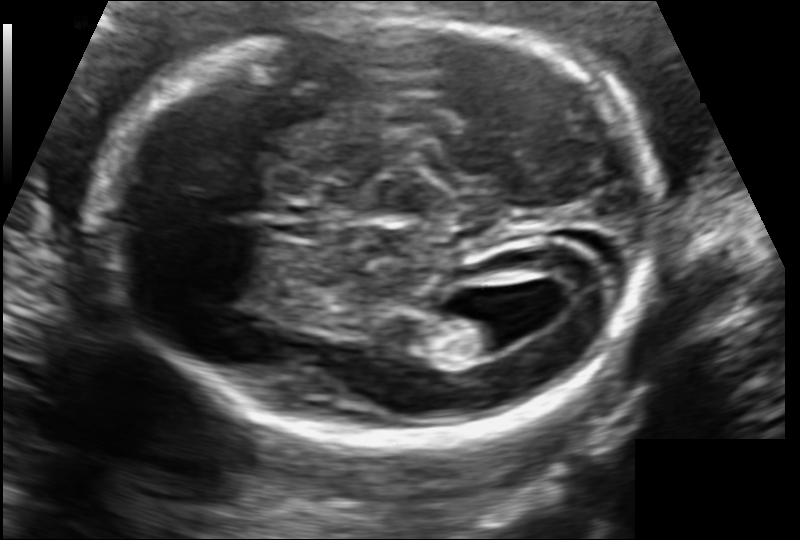
Fetal head ultrasound. Image width: 87.0 mm. Where is the lateral ventricle?

Lateral ventricle bounding box: [434,295,533,369]